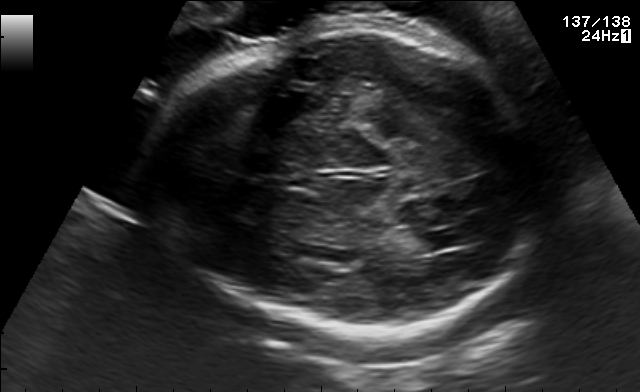
Fetal brain, trans-thalamic plane. Locate the lateral ventricle.

Lateral ventricle: [411,224,474,255]